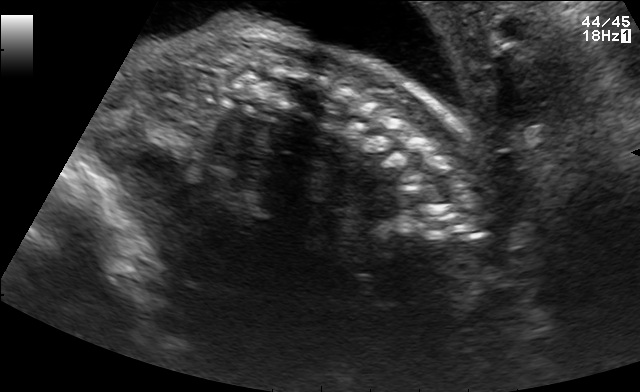
Classify this ultrasound image as one of these — fetal abdomen, fetal brain, fetal femur, fetal thorax, maternal cervix, or other. If it's fetal brain and one of the three standard brain planes (trans-thalamic, trans-cerebellum, trans-ventricular), name which.

Other